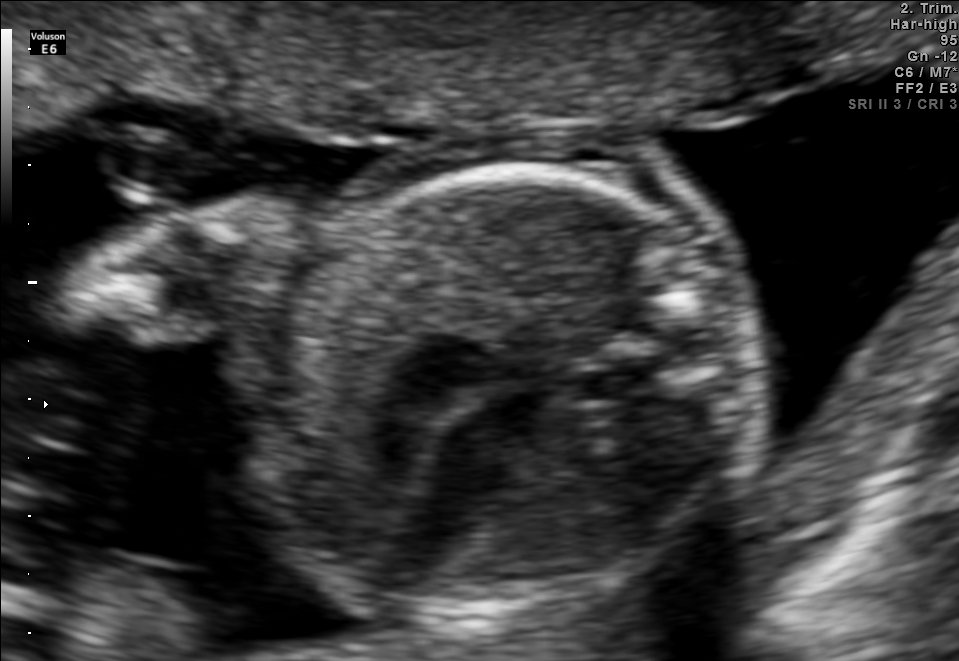
Identify the standard plane in this ultrasound image: fetal abdomen, fetal brain, fetal femur, fetal thorax, maternal cervix, or other. If it's fetal brain and one of the three standard brain planes (trans-thalamic, trans-cerebellum, trans-ventricular), name which.

Fetal thorax